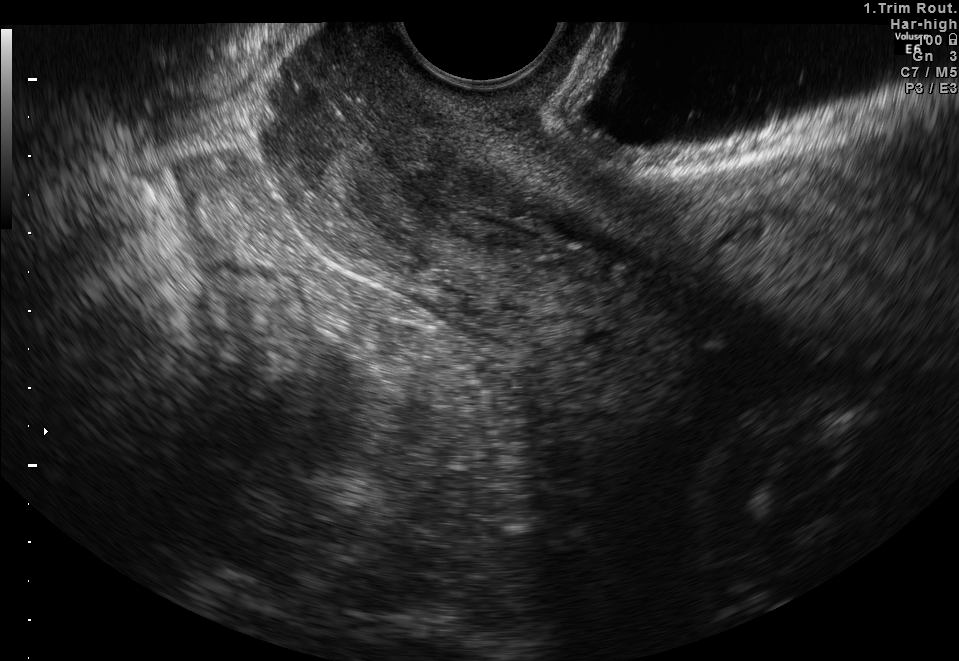
Classify this ultrasound image as one of these — fetal abdomen, fetal brain, fetal femur, fetal thorax, maternal cervix, or other. If it's fetal brain and one of the three standard brain planes (trans-thalamic, trans-cerebellum, trans-ventricular), name which.

Maternal cervix